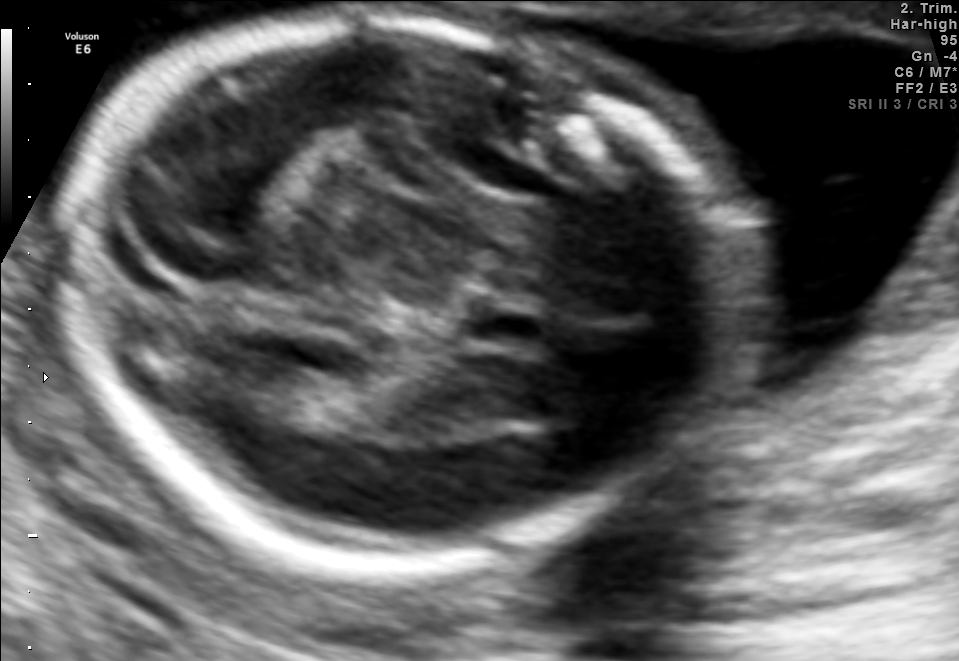
This is a 2D ultrasound frame. Does it show fetal abdomen, fetal brain, fetal femur, fetal thorax, maternal cervix, or other? If it's fetal brain and one of the three standard brain planes (trans-thalamic, trans-cerebellum, trans-ventricular), name which.

Fetal brain (trans-thalamic plane)